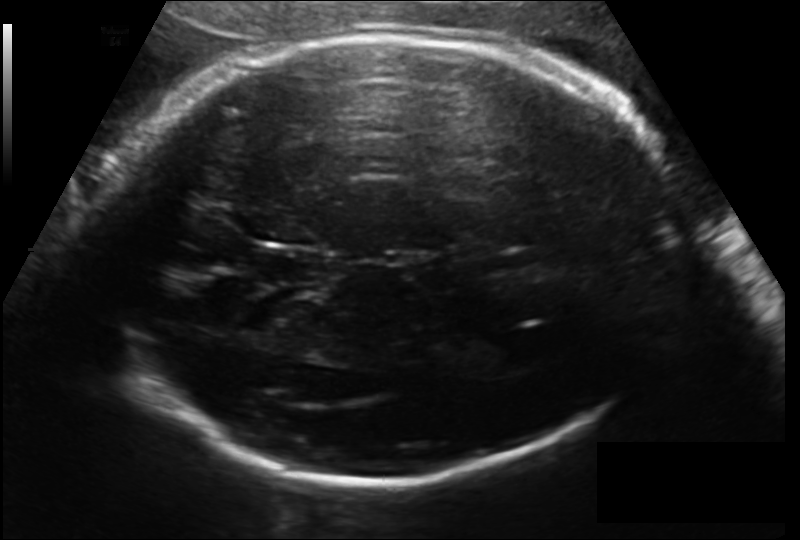
Fetal head ultrasound. Image width: 136.7 mm. Where is the lateral ventricle?

Lateral ventricle bounding box: [469,328,543,376]